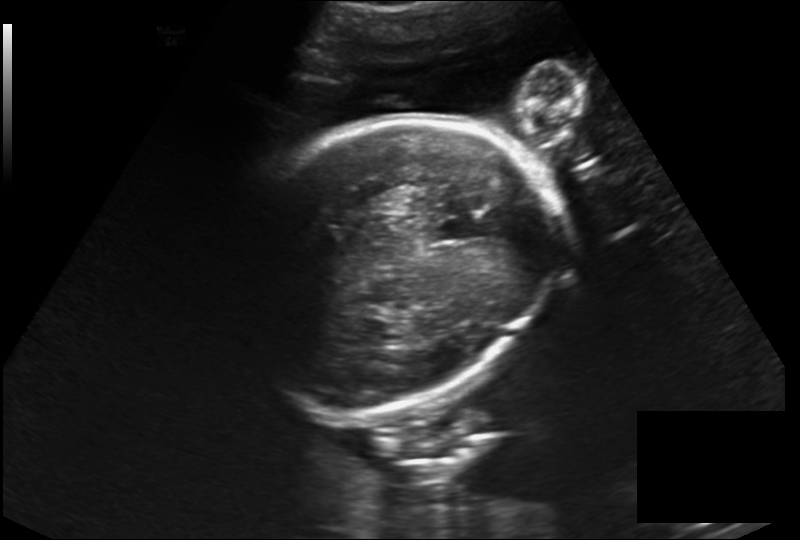
In this fetal head ultrasound, give bounding boxes for the head outline, cavum septum pellucidum (CSP), and lateral ventricle (LV), where visible. Image width: 184.3 mm.

Head: [228,118,549,413]